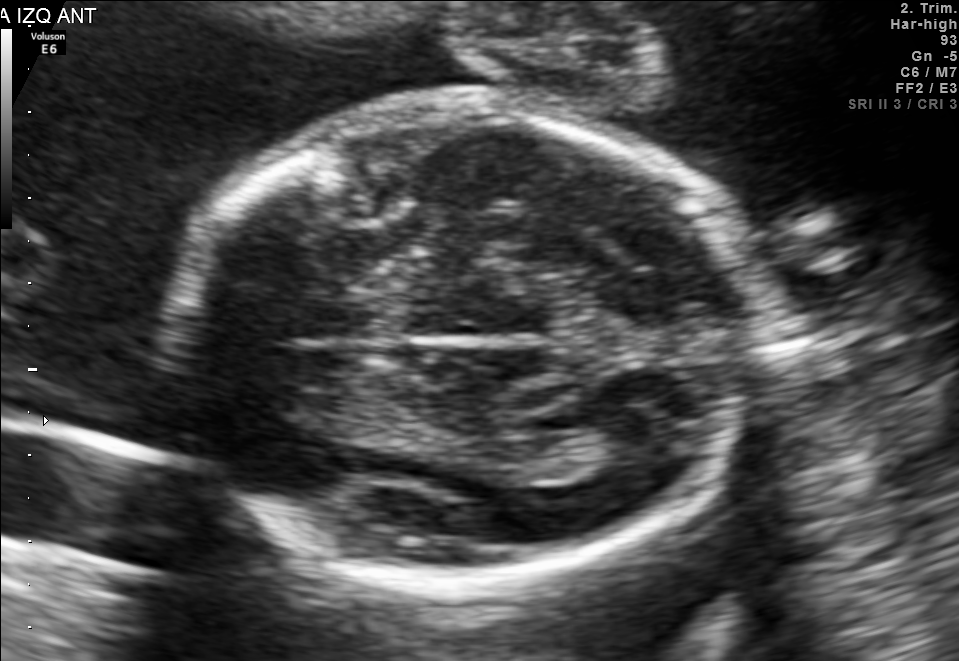
In this fetal brain, trans-thalamic plane, give the bounding box of the fetal head.

[177,103,750,584]